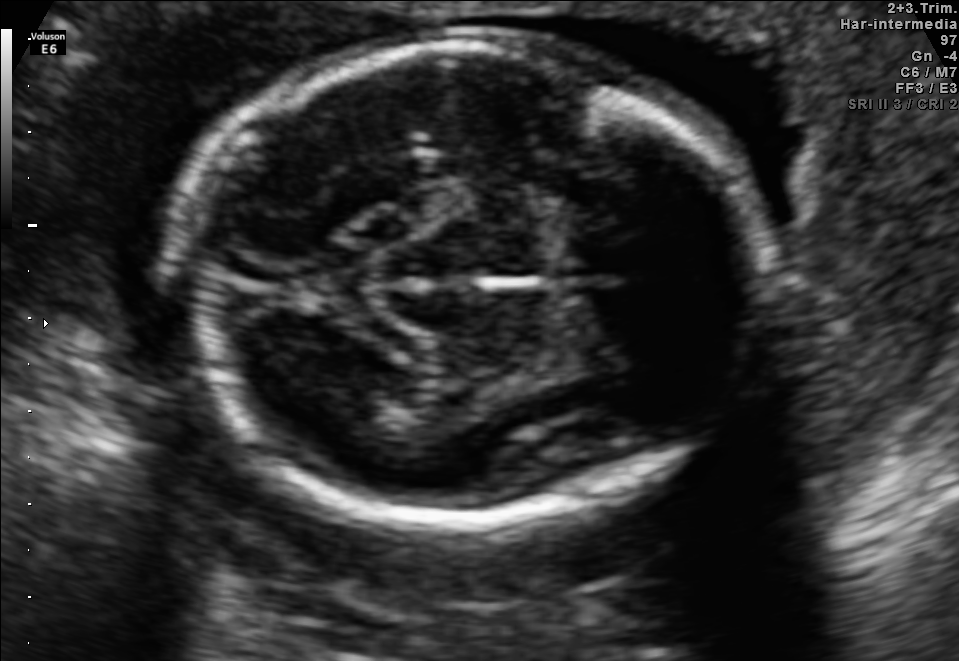
Fetal brain, trans-thalamic plane. Locate the fetal head and, if visible, the cavum septum pellucidum (CSP) and lateral ventricle (LV). Give bounding boxes as [x1,y1,x2,y2].

Head: [184,35,759,524]